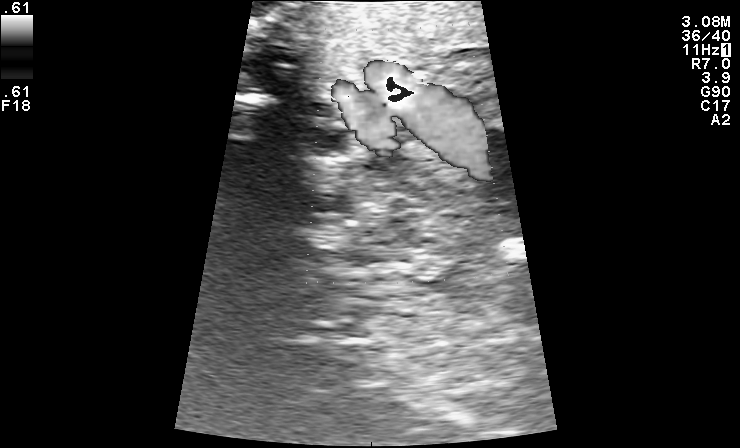
Identify the standard plane in this ultrasound image: fetal abdomen, fetal brain, fetal femur, fetal thorax, maternal cervix, or other. If it's fetal brain and one of the three standard brain planes (trans-thalamic, trans-cerebellum, trans-ventricular), name which.

Other